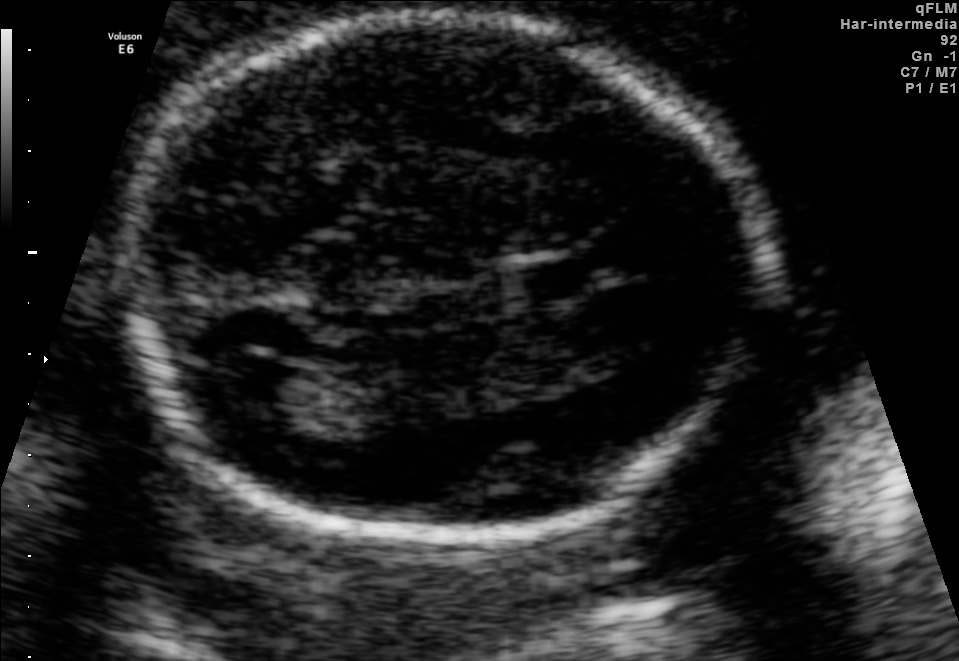
Fetal brain, trans-ventricular plane. Locate the fetal head and, if visible, the cavum septum pellucidum (CSP) and lateral ventricle (LV). Give bounding boxes as [x1,y1,x2,y2].

Head: [101,6,796,561]
CSP: [498,241,612,316]
Lateral ventricle: [210,352,325,420]